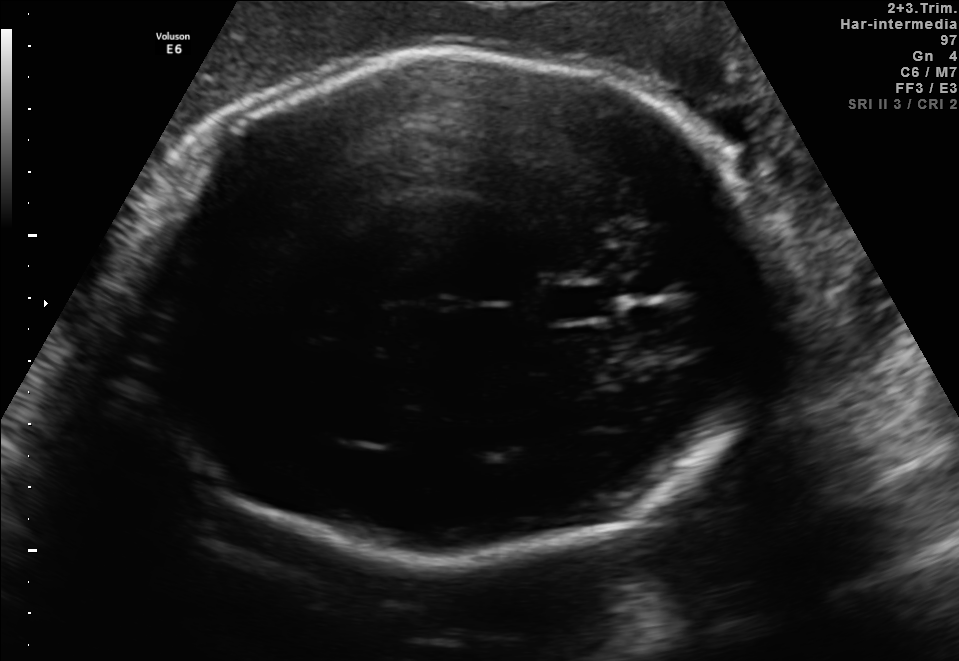
Identify the standard plane in this ultrasound image: fetal abdomen, fetal brain, fetal femur, fetal thorax, maternal cervix, or other. If it's fetal brain and one of the three standard brain planes (trans-thalamic, trans-cerebellum, trans-ventricular), name which.

Fetal brain (trans-thalamic plane)